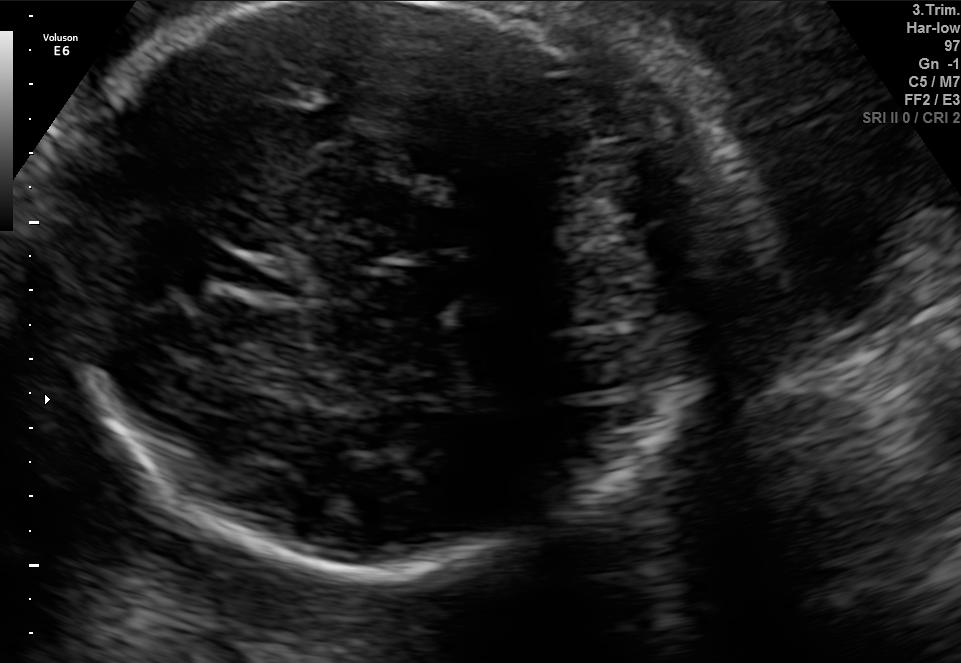
Fetal brain, trans-cerebellum plane. Where is the fetal head?

Head bounding box: [57,4,687,567]